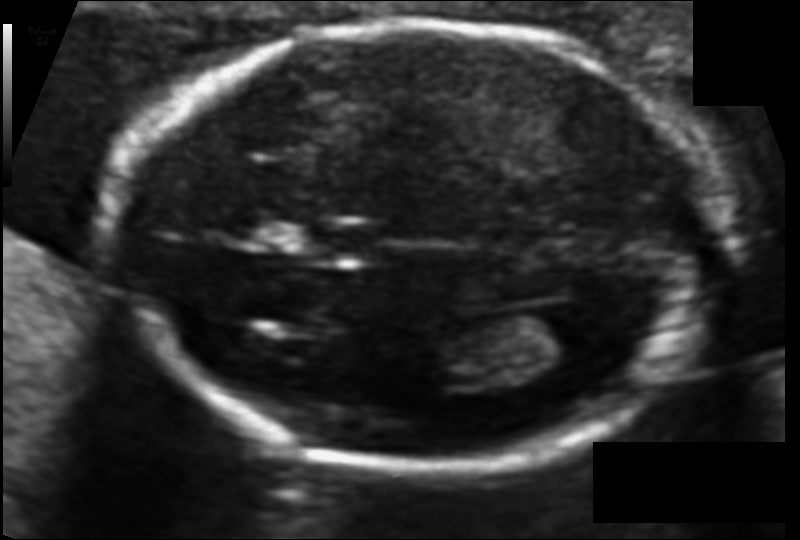
Fetal head ultrasound. Image width: 75.0 mm. Locate the fetal head and, if visible, the cavum septum pellucidum (CSP) and lateral ventricle (LV). Give bounding boxes as [x1,y1,x2,y2].

Head: [124,23,717,466]
CSP: [312,224,385,259]
Lateral ventricle: [513,294,604,369]